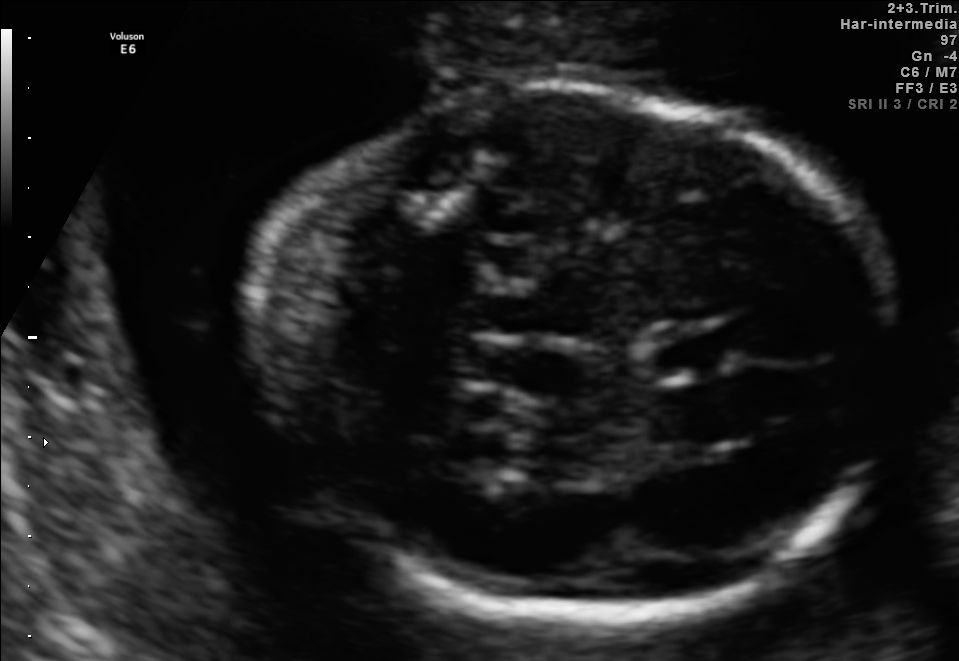
Fetal brain, trans-thalamic plane. Locate the fetal head.

Head: [252,86,893,625]